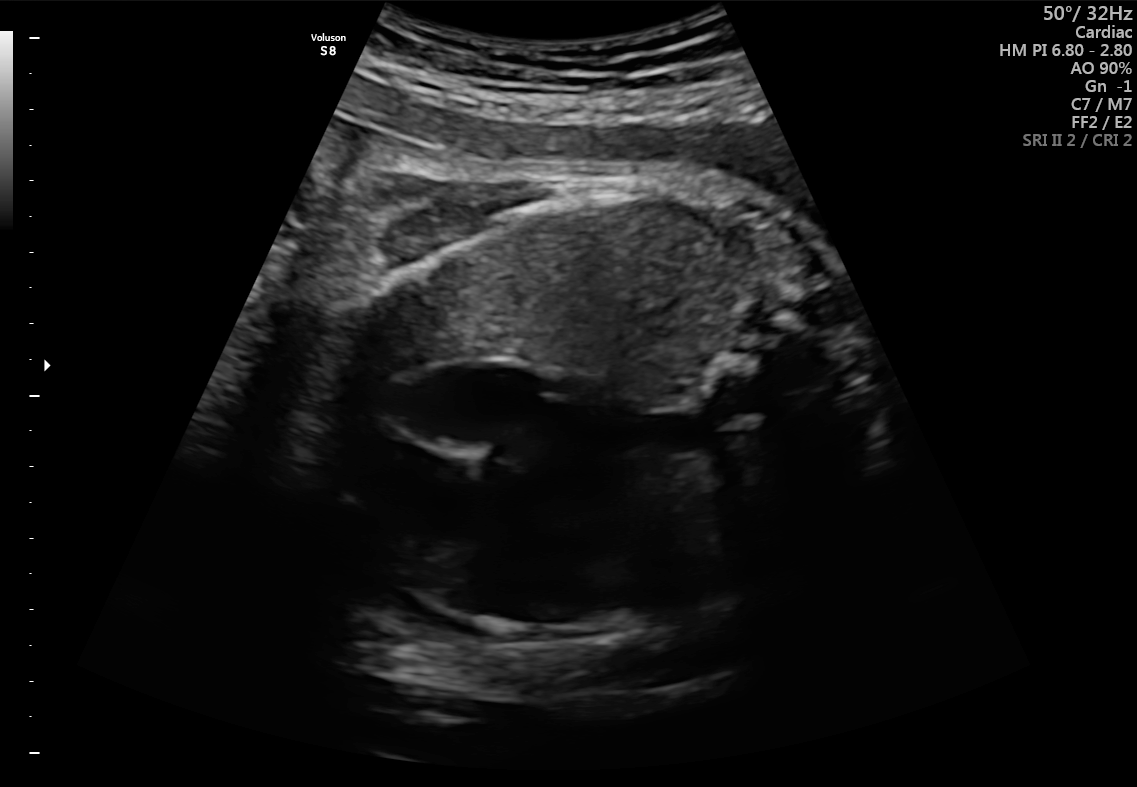
Identify the standard plane in this ultrasound image: fetal abdomen, fetal brain, fetal femur, fetal thorax, maternal cervix, or other. If it's fetal brain and one of the three standard brain planes (trans-thalamic, trans-cerebellum, trans-ventricular), name which.

Fetal thorax